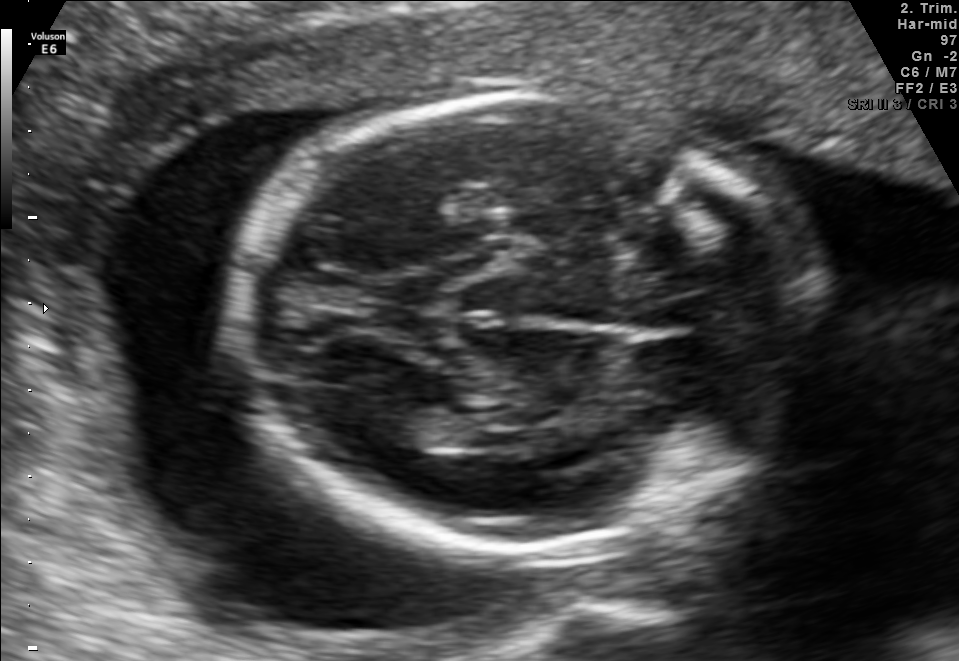
Fetal brain, trans-thalamic plane. Locate the fetal head.

Head: [225,96,832,547]